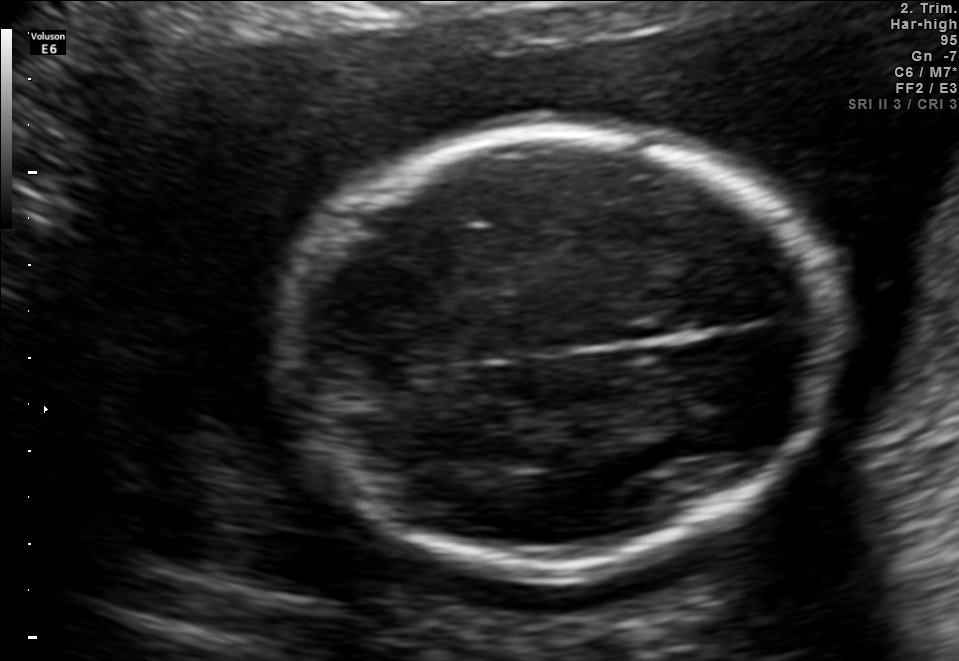
This is a 2D ultrasound frame. Does it show fetal abdomen, fetal brain, fetal femur, fetal thorax, maternal cervix, or other? If it's fetal brain and one of the three standard brain planes (trans-thalamic, trans-cerebellum, trans-ventricular), name which.

Fetal brain (trans-thalamic plane)